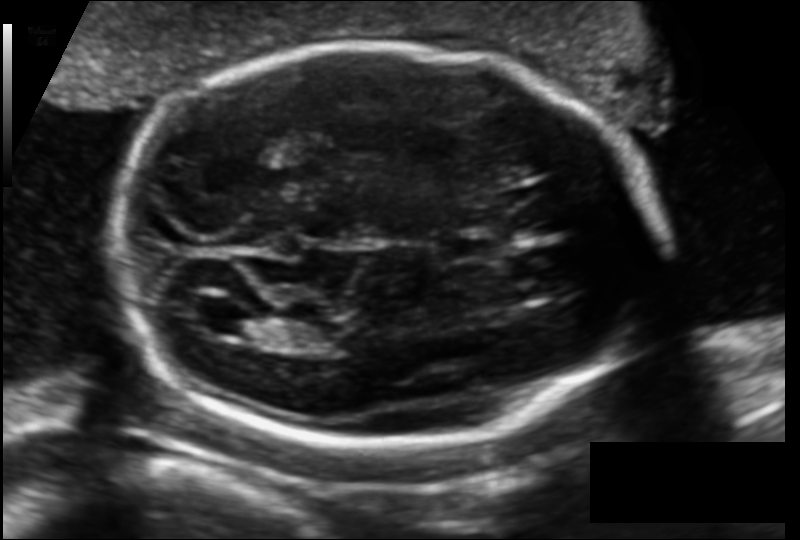
In this fetal head ultrasound, give the bounding box of the fetal head. Image width: 103.4 mm.

[113,45,658,441]